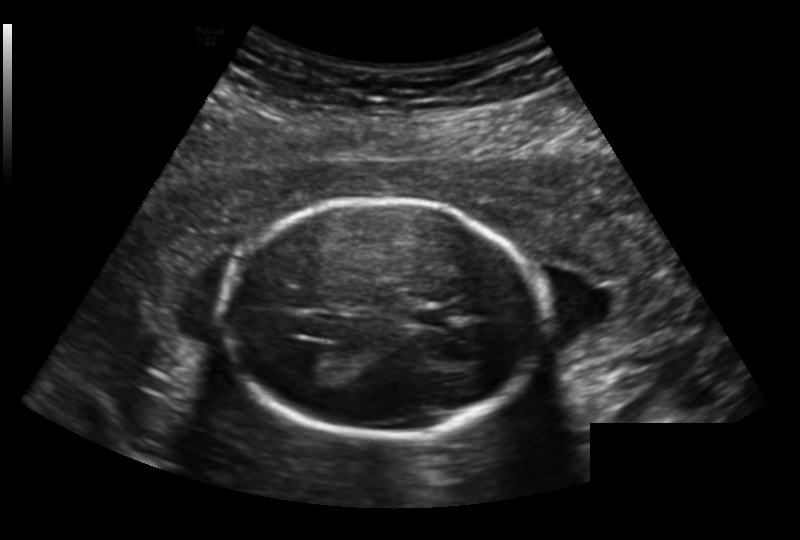
Fetal head ultrasound. Image width: 152.4 mm. Give [x1,y1,x2,y2] bounding boxes for each visible structure among: fetal head, CSP, LV.

Head: [226,203,551,435]
CSP: [412,306,452,328]
Lateral ventricle: [290,350,342,383]